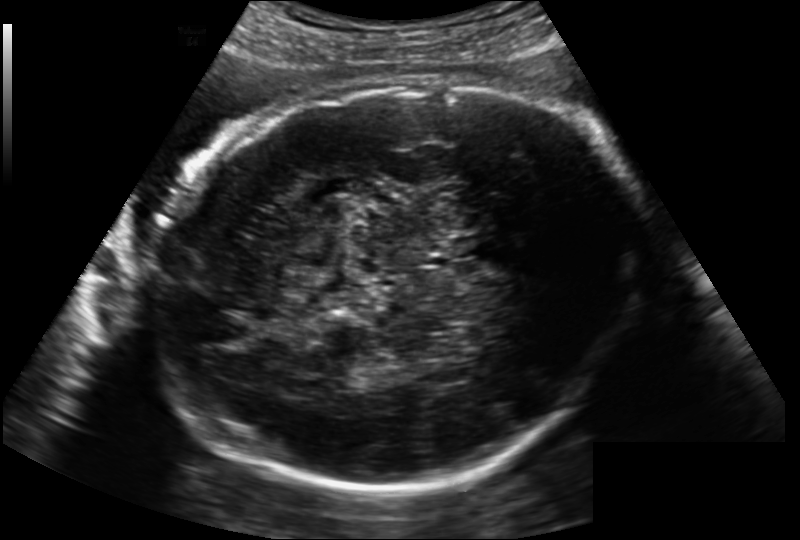
In this fetal head ultrasound, give bounding boxes for the head outline, cavum septum pellucidum (CSP), and lateral ventricle (LV), where visible. Image width: 161.8 mm.

Head: [157,70,640,498]